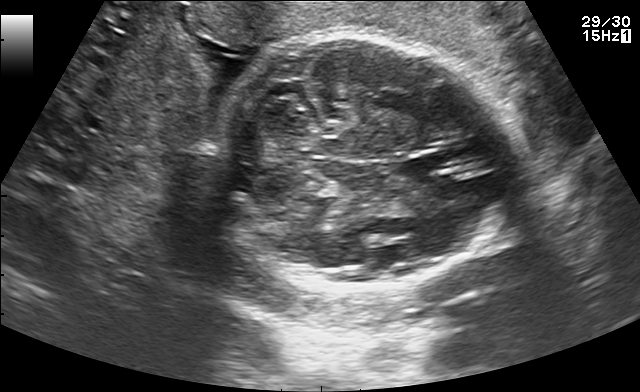
Classify this ultrasound image as one of these — fetal abdomen, fetal brain, fetal femur, fetal thorax, maternal cervix, or other. If it's fetal brain and one of the three standard brain planes (trans-thalamic, trans-cerebellum, trans-ventricular), name which.

Fetal brain (trans-cerebellum plane)